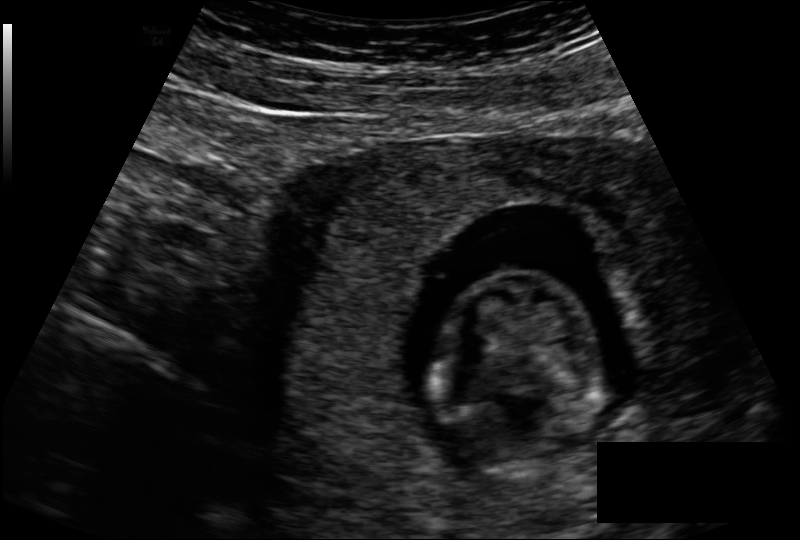
From this fetal ultrasound, estimate the head circumference (image width 104.8 mm).

Head circumference: 77.6 mm.